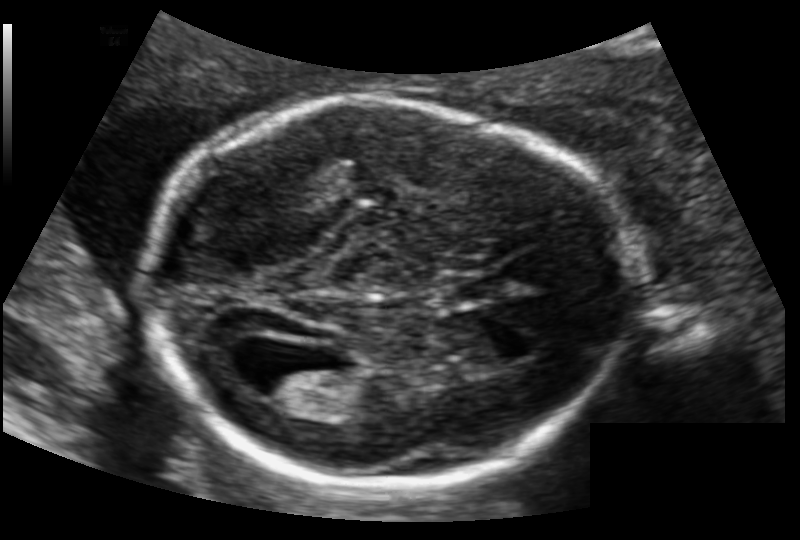
From this fetal ultrasound, estimate the head circumference (image width 100.7 mm).

Head circumference: 178.3 mm.